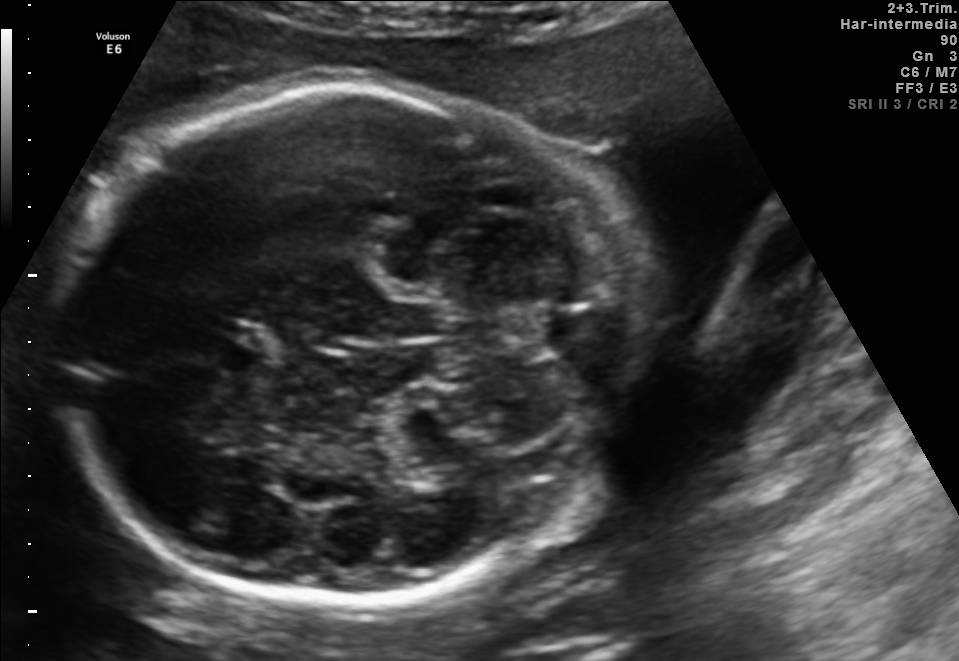
Fetal brain, trans-cerebellum plane. Locate the fetal head and, if visible, the cavum septum pellucidum (CSP) and lateral ventricle (LV). Give bounding boxes as [x1,y1,x2,y2].

Head: [51,85,616,608]